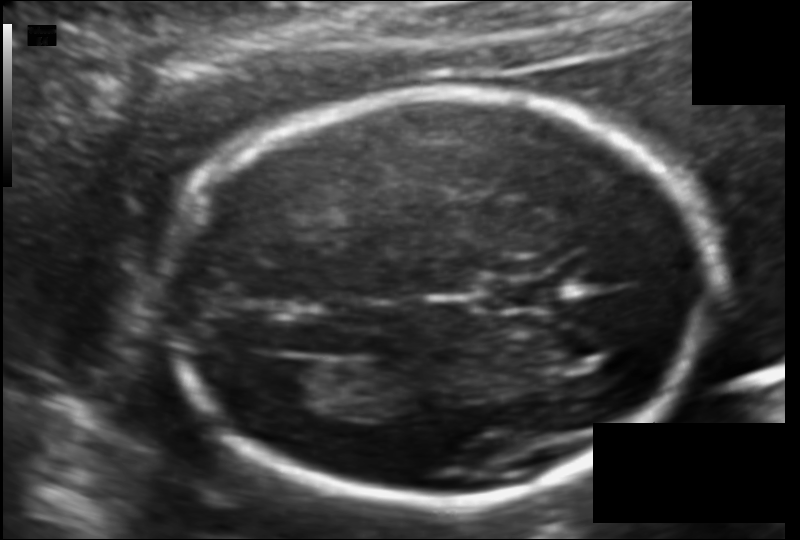
In this fetal head ultrasound, give the bounding box of the fetal head. Image width: 88.5 mm.

[168,91,712,501]